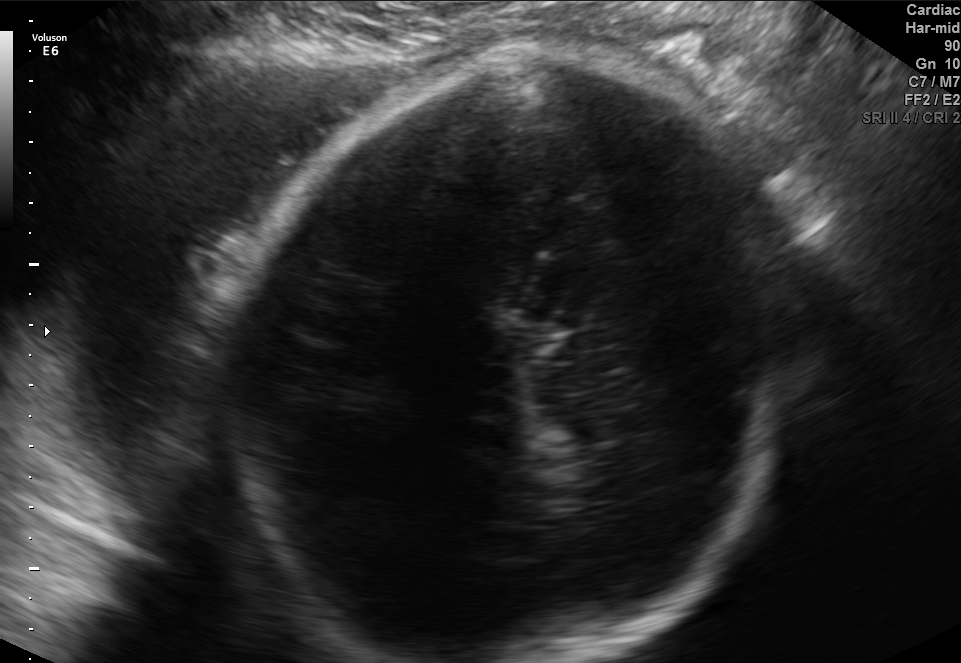
In this fetal brain, trans-thalamic plane, give bounding boxes for the head outline, cavum septum pellucidum (CSP), and lateral ventricle (LV), where visible.

Head: [228,57,799,662]